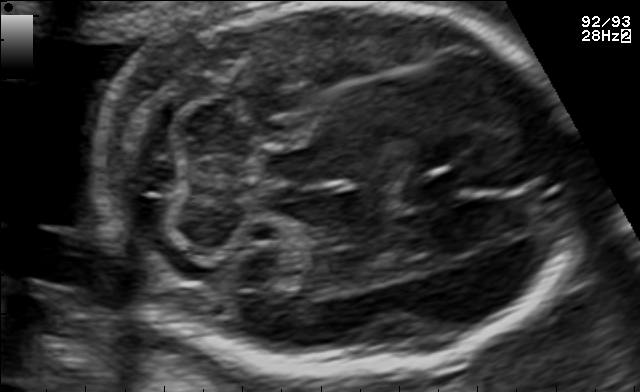
In this fetal brain, trans-cerebellum plane, give bounding boxes for the head outline, cavum septum pellucidum (CSP), and lateral ventricle (LV), where visible.

Head: [102,2,570,381]
CSP: [412,161,476,208]